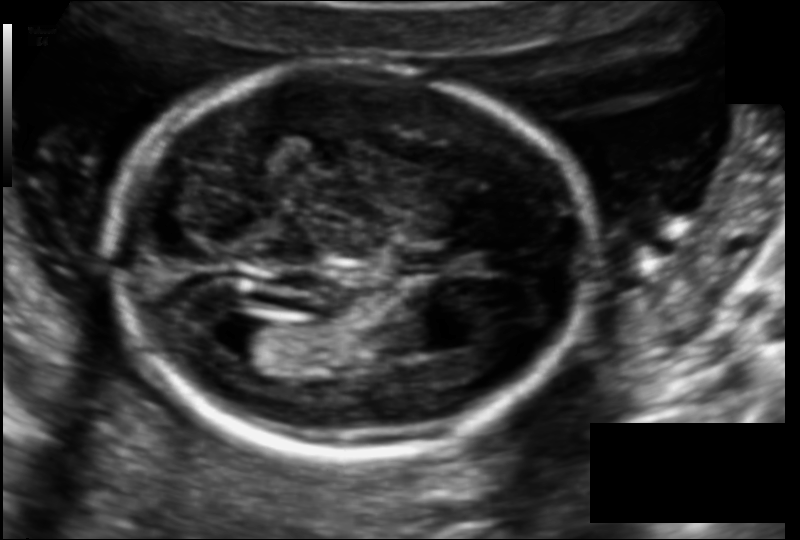
Fetal head ultrasound. Image width: 91.5 mm. Where is the cavum septum pellucidum?

CSP bounding box: [401,253,458,274]